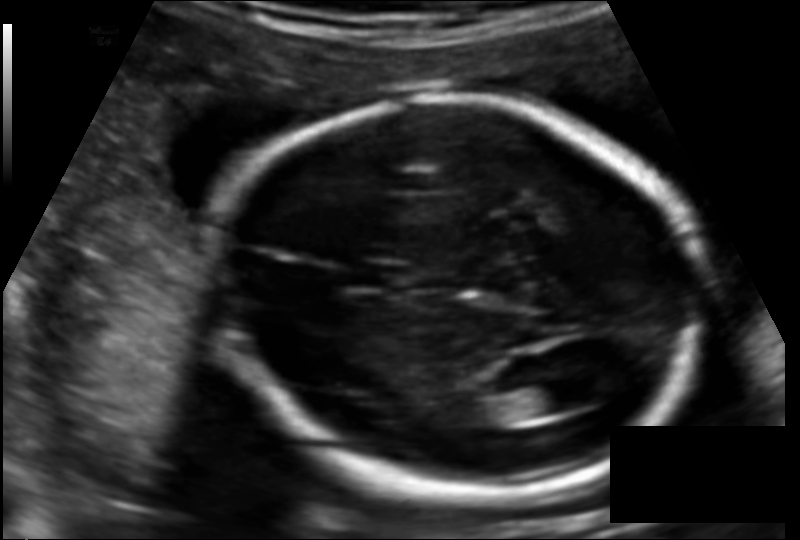
Fetal head ultrasound. Image width: 99.4 mm. Where is the cavum septum pellucidum?

CSP bounding box: [344,260,403,290]